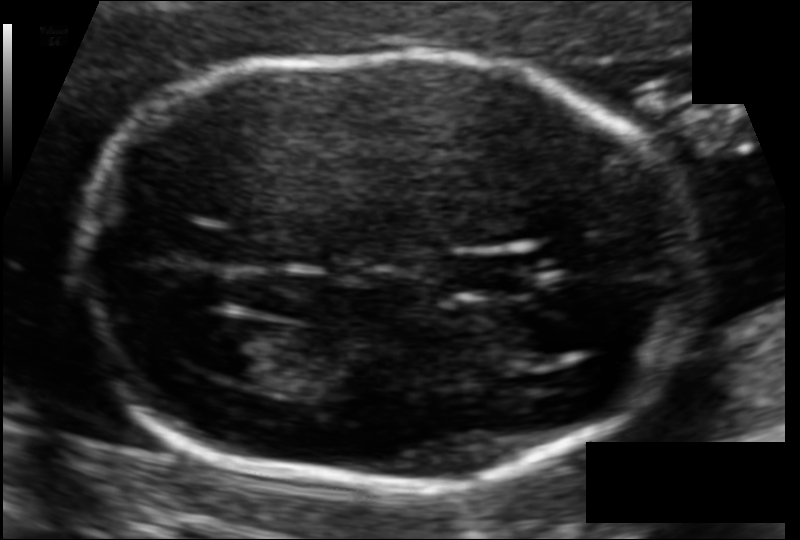
Fetal head ultrasound. Image width: 73.9 mm. Give [x1,y1,x2,y2] bounding boxes for each visible structure among: fetal head, CSP, LV.

Head: [81,56,701,486]
CSP: [447,254,529,292]
Lateral ventricle: [197,311,296,388]